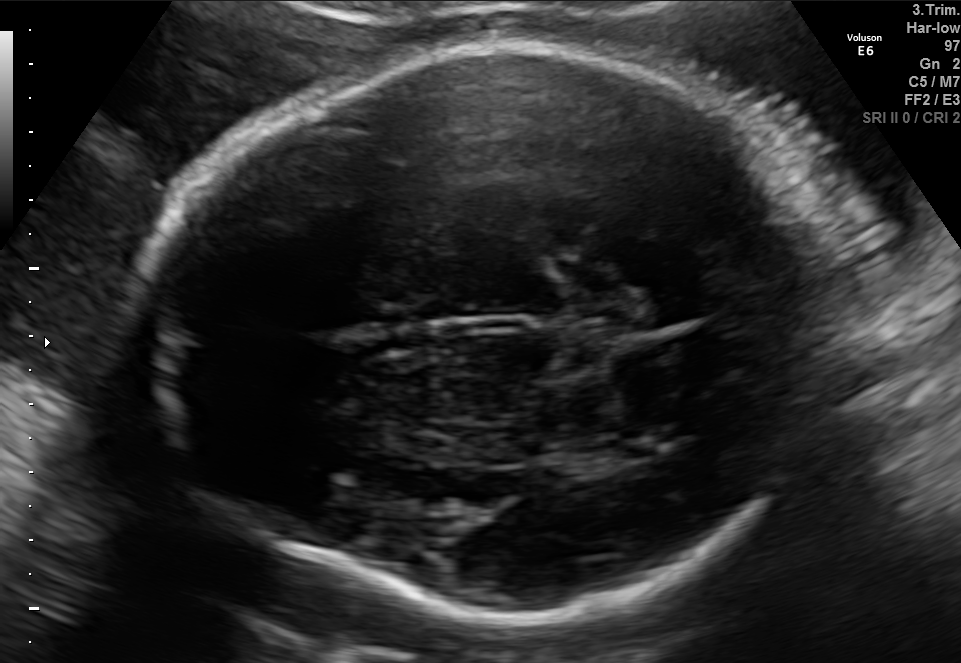
Fetal brain, trans-thalamic plane. Give [x1,y1,x2,y2] bounding boxes for each visible structure among: fetal head, CSP, LV.

Head: [137,42,852,621]